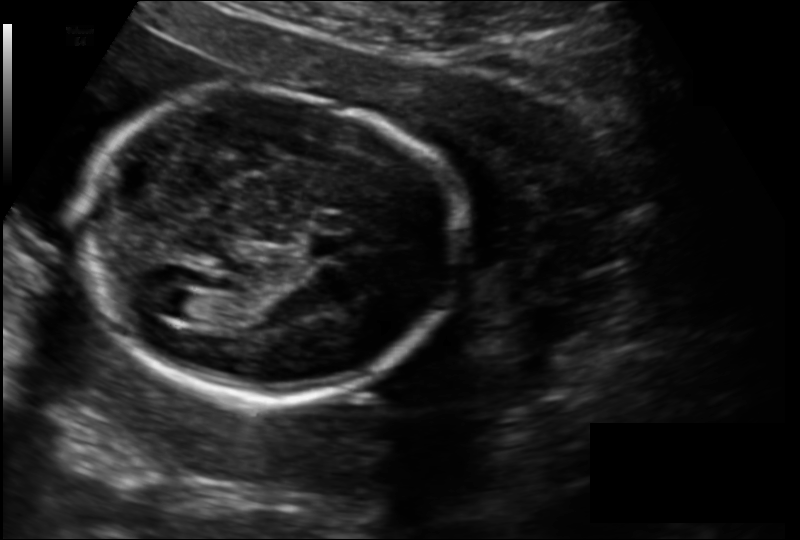
Estimate the fetal head circumference from this 2D ultrasound. Image width: 119.1 mm.

Head circumference: 169.7 mm.